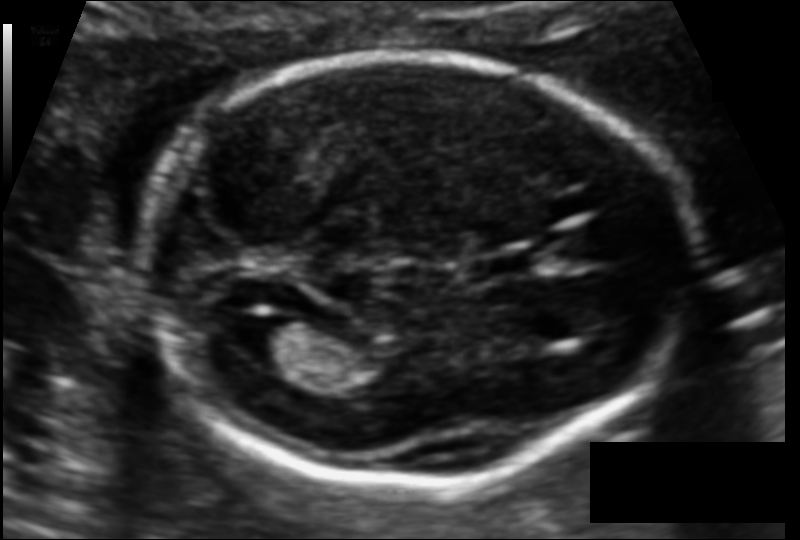
Fetal head ultrasound. Image width: 85.1 mm. Locate the lateral ventricle.

Lateral ventricle: [229,310,306,370]